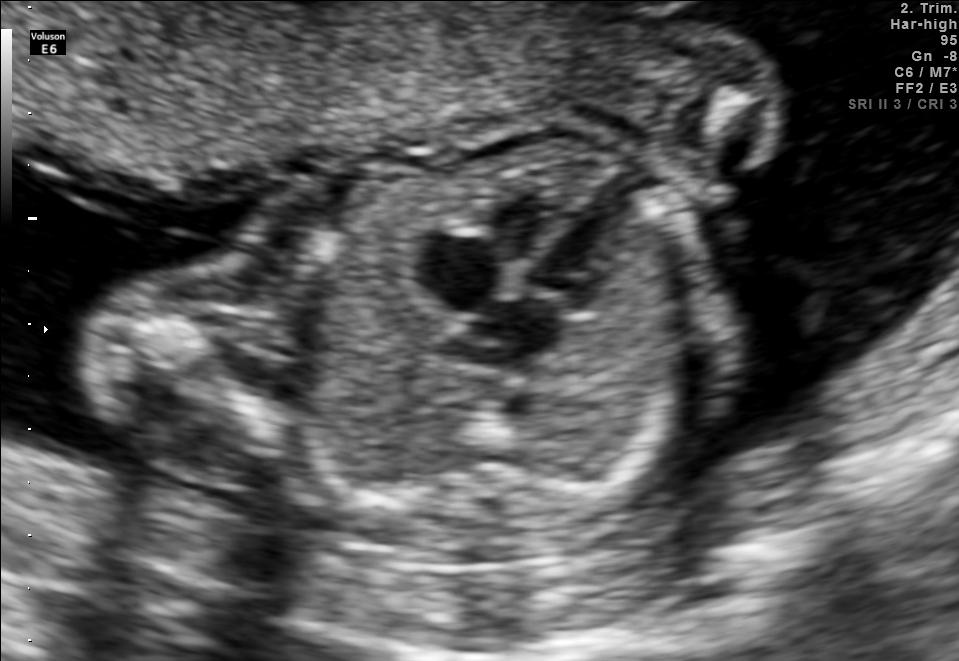
This is a 2D ultrasound frame. Does it show fetal abdomen, fetal brain, fetal femur, fetal thorax, maternal cervix, or other? If it's fetal brain and one of the three standard brain planes (trans-thalamic, trans-cerebellum, trans-ventricular), name which.

Fetal thorax